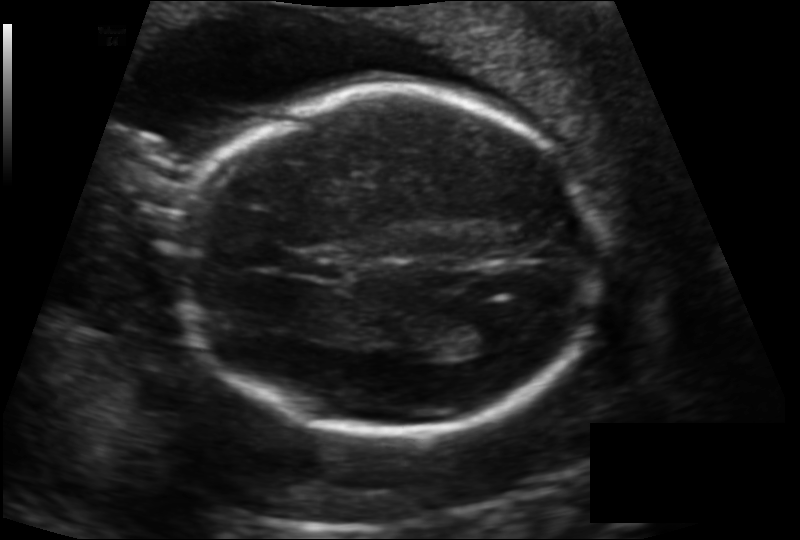
Fetal head ultrasound. Image width: 113.2 mm. Locate the fetal head and, if visible, the cavum septum pellucidum (CSP) and lateral ventricle (LV). Give bounding boxes as [x1,y1,x2,y2].

Head: [175,87,603,435]
CSP: [285,247,347,282]
Lateral ventricle: [446,303,514,358]